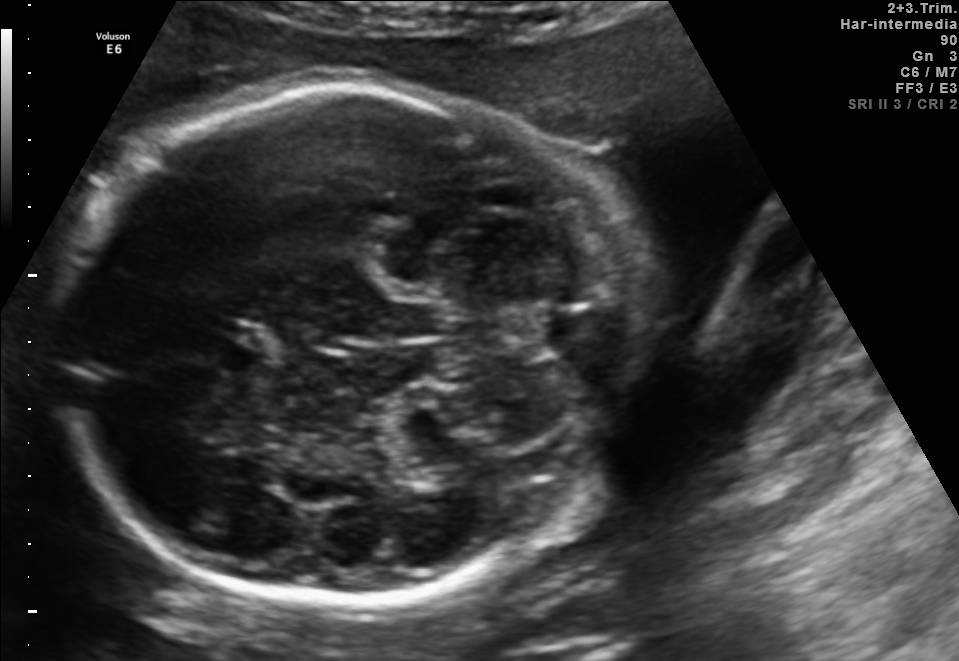
Identify the standard plane in this ultrasound image: fetal abdomen, fetal brain, fetal femur, fetal thorax, maternal cervix, or other. If it's fetal brain and one of the three standard brain planes (trans-thalamic, trans-cerebellum, trans-ventricular), name which.

Fetal brain (trans-cerebellum plane)